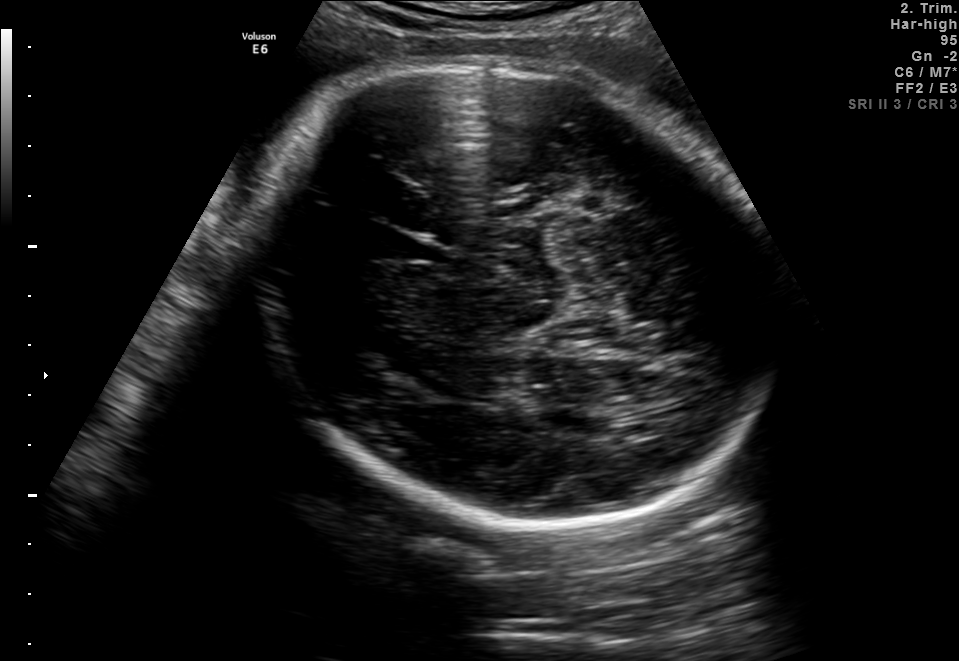
Fetal brain, trans-thalamic plane. Where is the fetal head?

Head bounding box: [240,57,771,530]